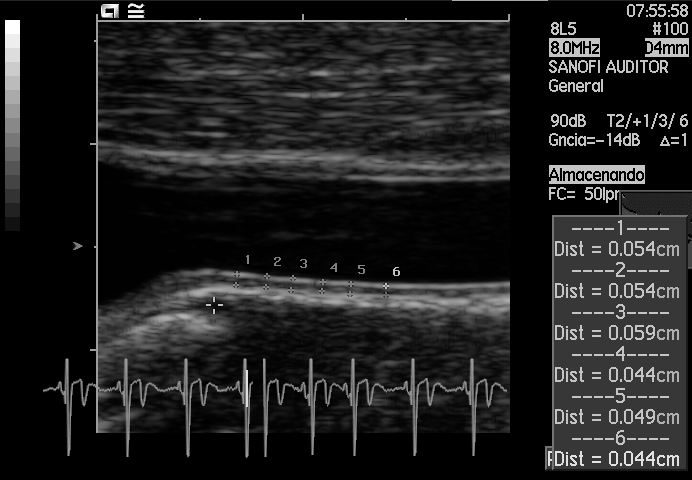
Classify this ultrasound image as one of these — fetal abdomen, fetal brain, fetal femur, fetal thorax, maternal cervix, or other. If it's fetal brain and one of the three standard brain planes (trans-thalamic, trans-cerebellum, trans-ventricular), name which.

Other